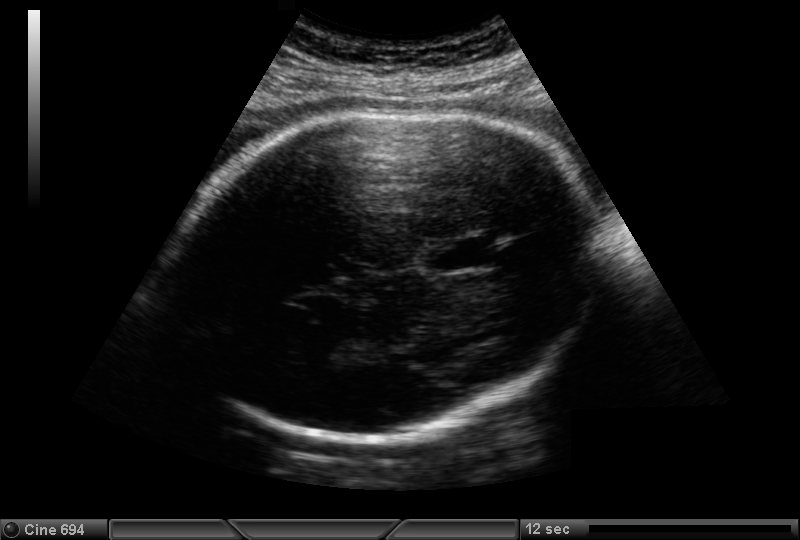
In this fetal head ultrasound, give bounding boxes for the head outline, cavum septum pellucidum (CSP), and lateral ventricle (LV), where visible. Image width: 176.7 mm.

Head: [174,110,600,438]
CSP: [422,231,496,279]